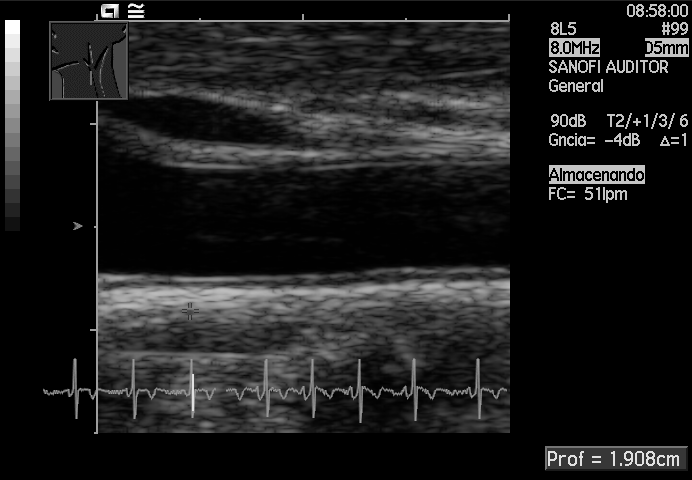
Which standard ultrasound plane is shown: fetal abdomen, fetal brain, fetal femur, fetal thorax, maternal cervix, or other? If it's fetal brain and one of the three standard brain planes (trans-thalamic, trans-cerebellum, trans-ventricular), name which.

Other